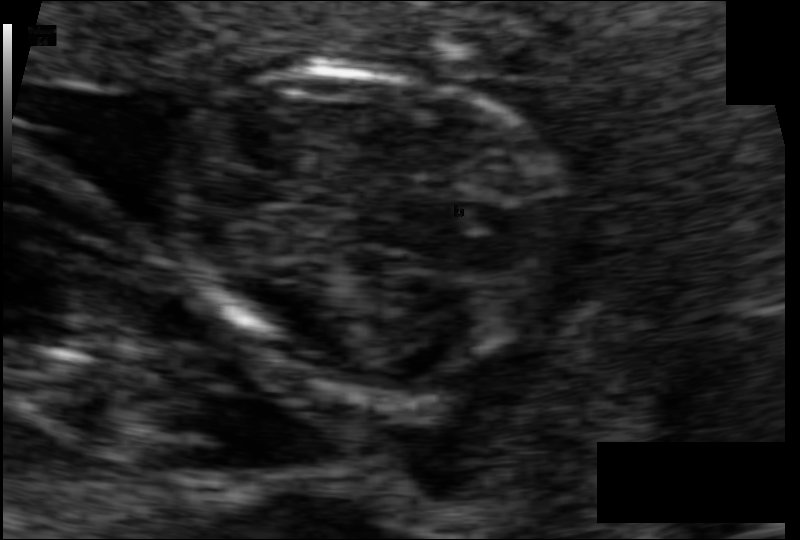
Fetal head ultrasound. Image width: 48.5 mm. Give [x1,y1,x2,y2] bounding boxes for each visible structure among: fetal head, CSP, LV.

Head: [166,64,567,373]